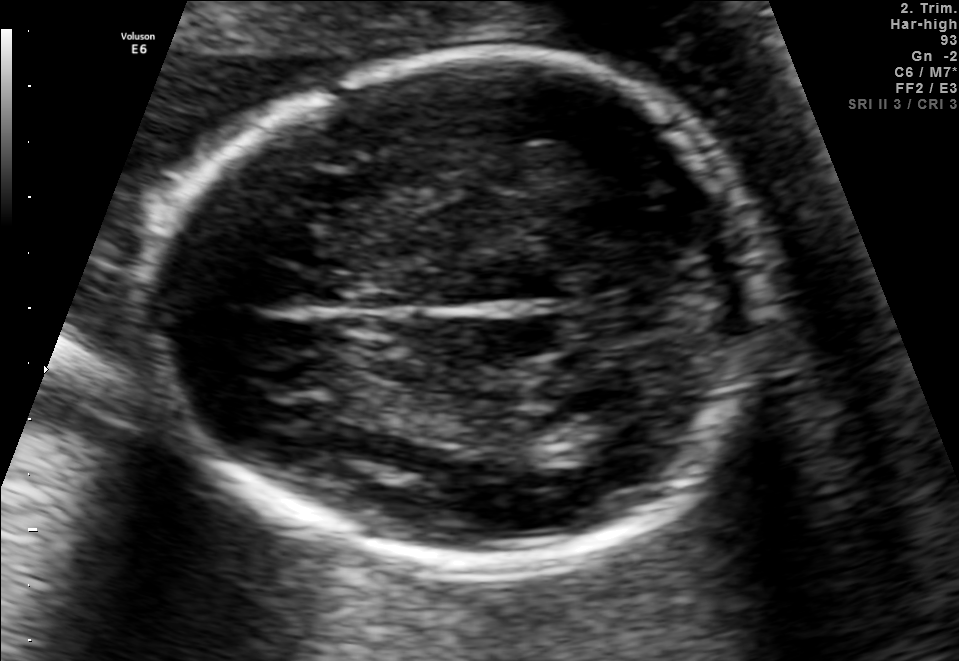
Which standard ultrasound plane is shown: fetal abdomen, fetal brain, fetal femur, fetal thorax, maternal cervix, or other? If it's fetal brain and one of the three standard brain planes (trans-thalamic, trans-cerebellum, trans-ventricular), name which.

Fetal brain (trans-thalamic plane)